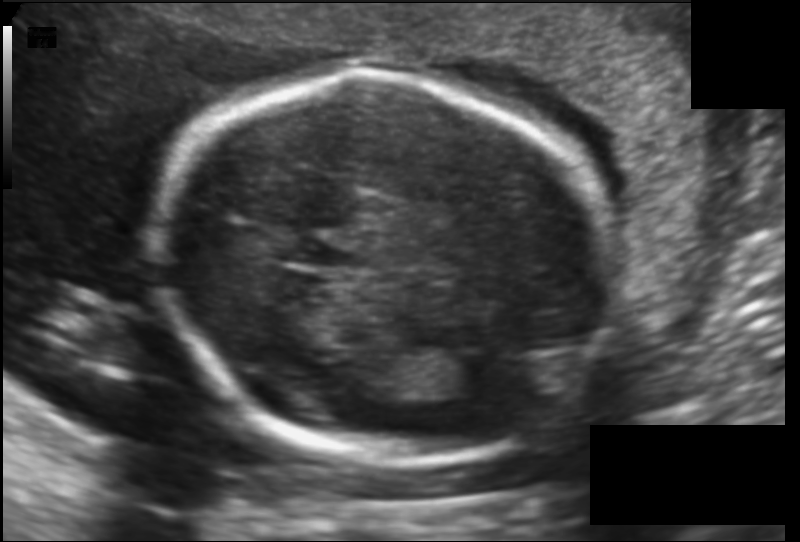
Fetal head ultrasound. Image width: 103.7 mm. Locate the fetal head and, if visible, the cavum septum pellucidum (CSP) and lateral ventricle (LV). Give bounding boxes as [x1,y1,x2,y2].

Head: [165,72,618,463]